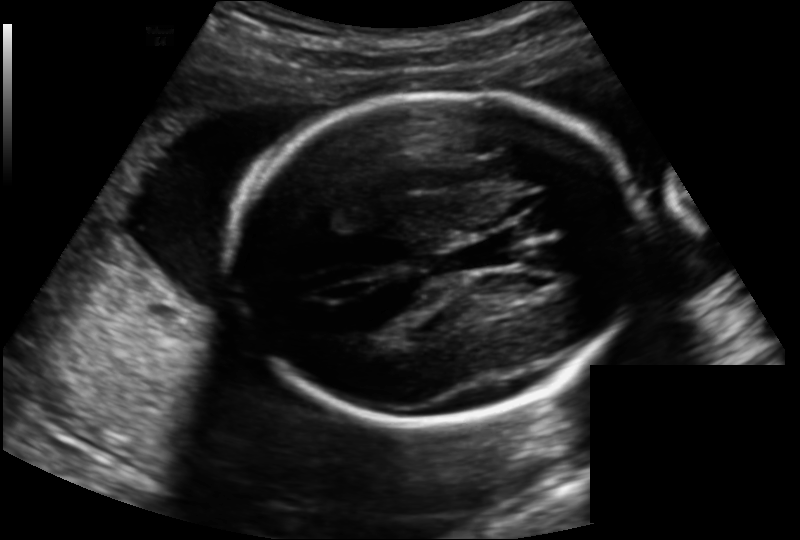
Fetal head ultrasound. Image width: 130.7 mm. Where is the fetal head?

Head bounding box: [233,94,646,422]